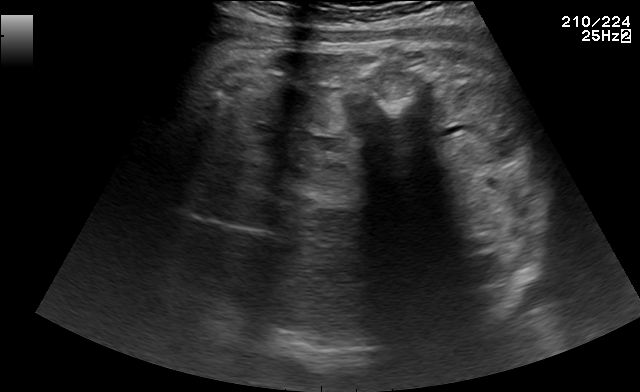
Which standard ultrasound plane is shown: fetal abdomen, fetal brain, fetal femur, fetal thorax, maternal cervix, or other? If it's fetal brain and one of the three standard brain planes (trans-thalamic, trans-cerebellum, trans-ventricular), name which.

Other